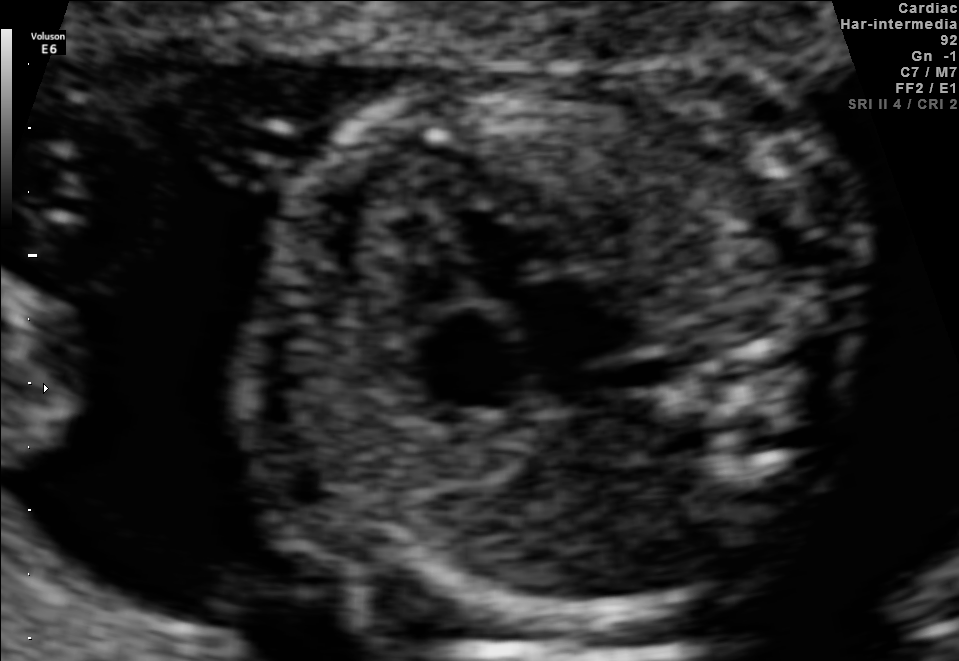
Classify this ultrasound image as one of these — fetal abdomen, fetal brain, fetal femur, fetal thorax, maternal cervix, or other. If it's fetal brain and one of the three standard brain planes (trans-thalamic, trans-cerebellum, trans-ventricular), name which.

Fetal thorax